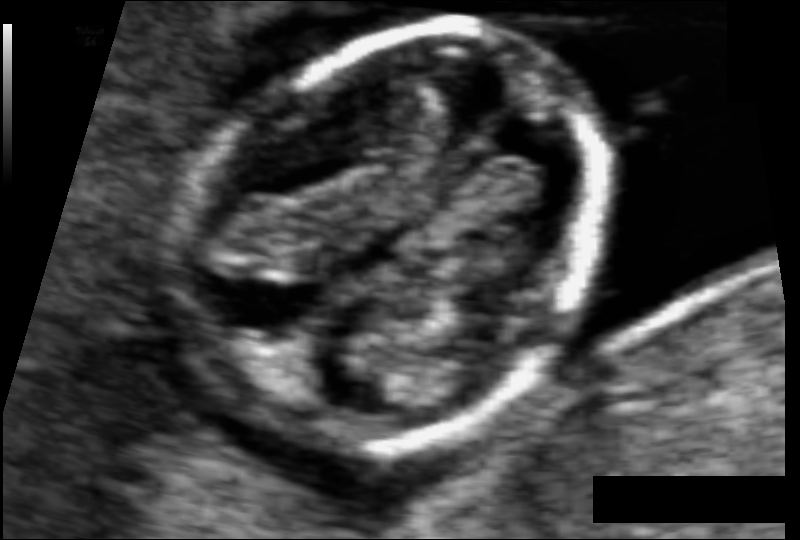
From this fetal ultrasound, estimate the head circumference (image width 47.6 mm).

Head circumference: 82.9 mm.